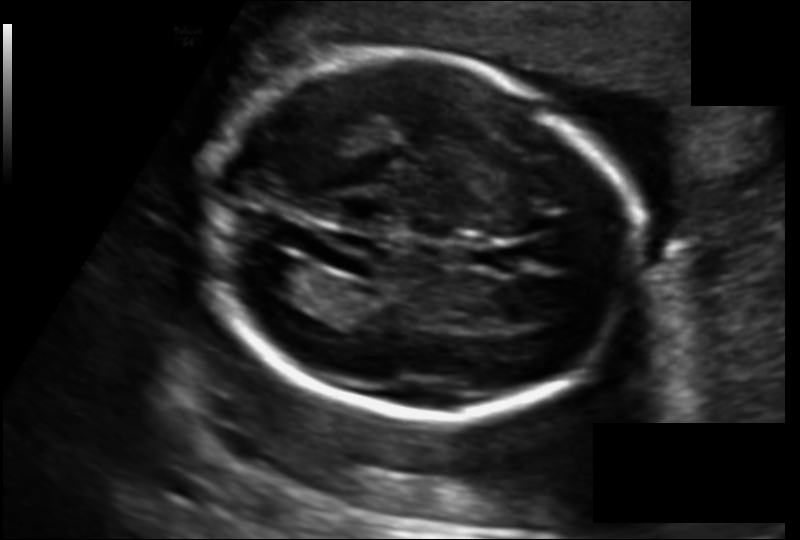
From this fetal ultrasound, estimate the head circumference (image width 107.9 mm).

Head circumference: 174.4 mm.